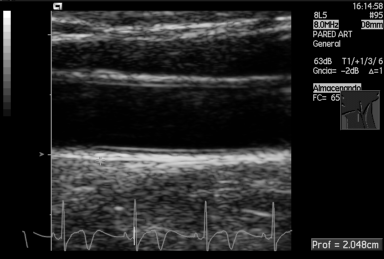
Which standard ultrasound plane is shown: fetal abdomen, fetal brain, fetal femur, fetal thorax, maternal cervix, or other? If it's fetal brain and one of the three standard brain planes (trans-thalamic, trans-cerebellum, trans-ventricular), name which.

Other